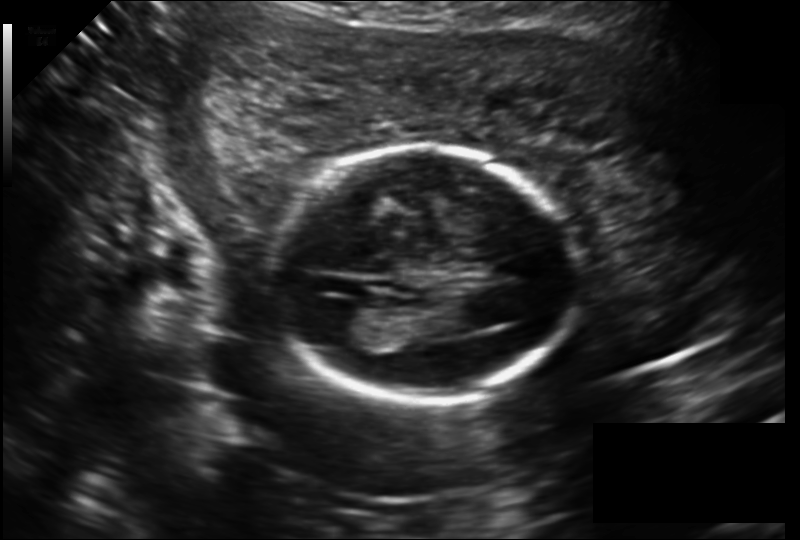
Estimate the fetal head circumference from this 2D ultrasound.

Head circumference: 161.8 mm (image width 142.0 mm).